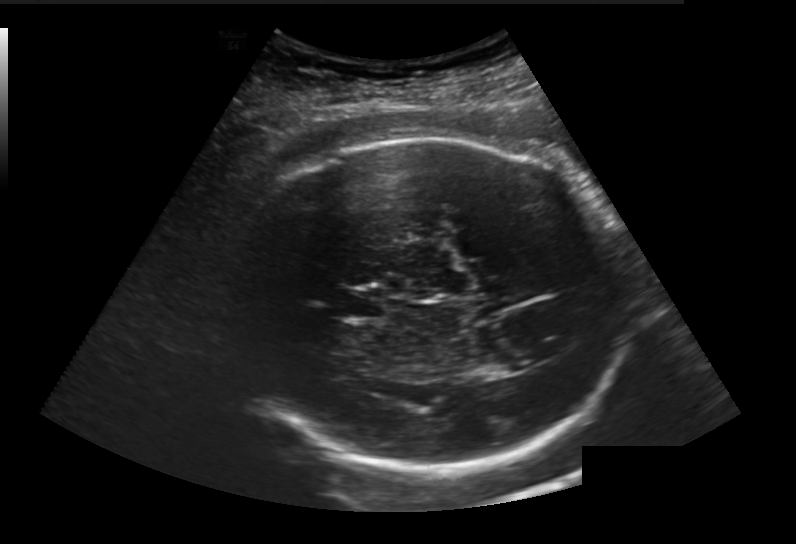
Measure the fetal head circumference shown in this ultrasound image. Image width: 187.6 mm.

Head circumference: 277.4 mm.